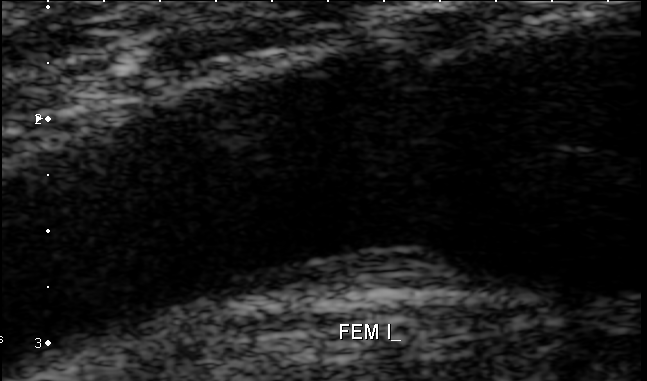
This is a 2D ultrasound frame. Does it show fetal abdomen, fetal brain, fetal femur, fetal thorax, maternal cervix, or other? If it's fetal brain and one of the three standard brain planes (trans-thalamic, trans-cerebellum, trans-ventricular), name which.

Other